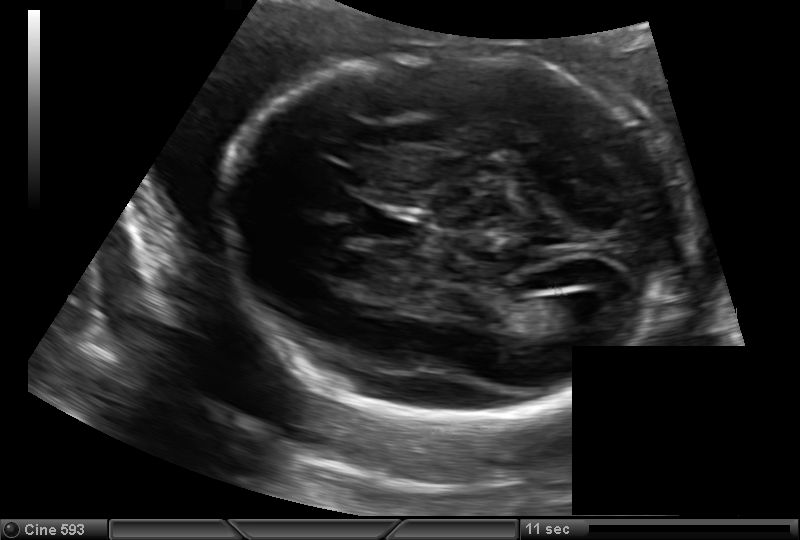
Fetal head ultrasound. Image width: 115.2 mm. Locate the fetal head and, if visible, the cavum septum pellucidum (CSP) and lateral ventricle (LV). Give bounding boxes as [x1,y1,x2,y2].

Head: [221,52,684,417]
CSP: [366,207,431,247]
Lateral ventricle: [535,292,598,332]